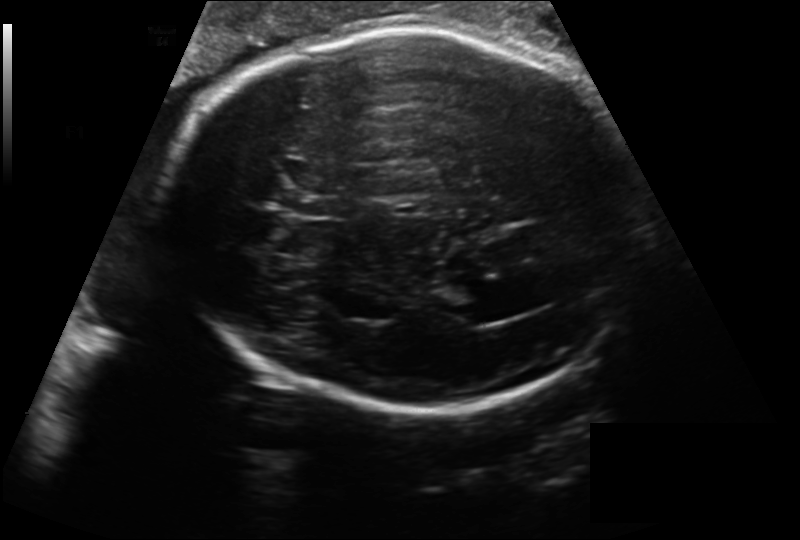
Fetal head ultrasound. Image width: 174.3 mm. Where is the fetal head?

Head bounding box: [163,30,646,410]